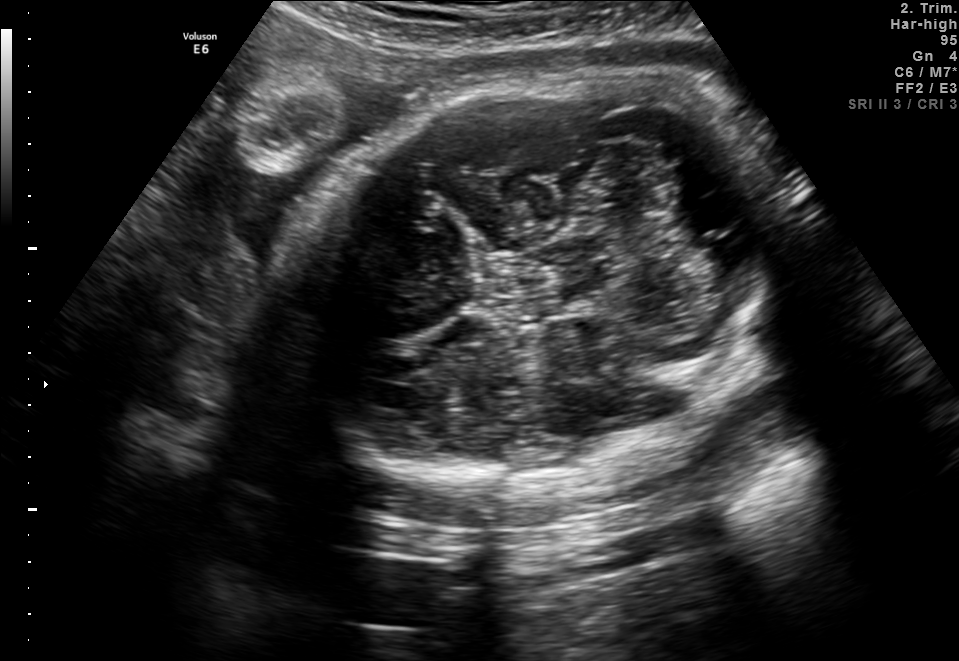
In this fetal brain, trans-cerebellum plane, give bounding boxes for the head outline, cavum septum pellucidum (CSP), and lateral ventricle (LV), where visible.

Head: [286,73,805,490]